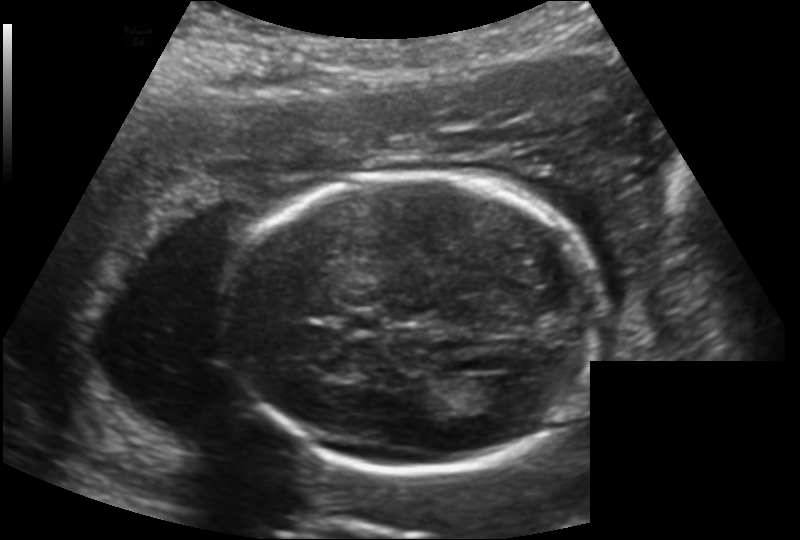
Fetal head ultrasound. Image width: 135.0 mm. Locate the fetal head and, if visible, the cavum septum pellucidum (CSP) and lateral ventricle (LV). Give bounding boxes as [x1,y1,x2,y2].

Head: [229,175,599,471]
CSP: [341,311,383,333]
Lateral ventricle: [467,377,524,415]